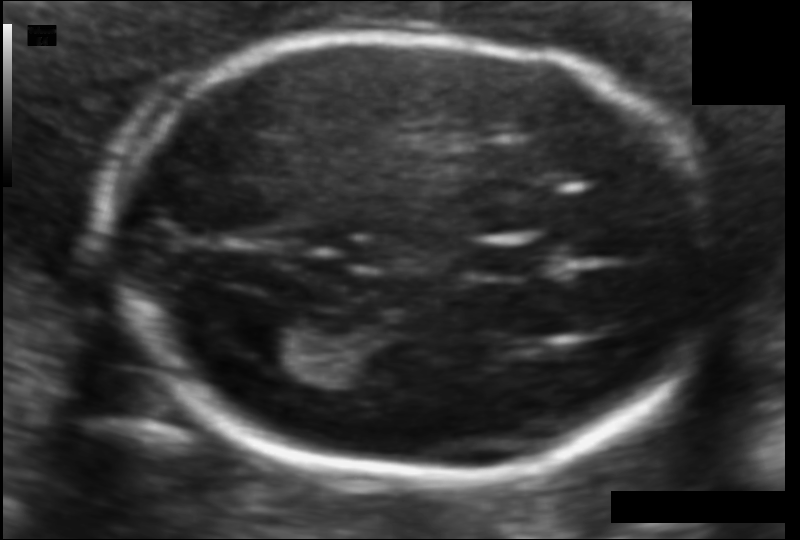
Estimate the fetal head circumference from this 2D ultrasound.

Head circumference: 163.1 mm (image width 75.5 mm).